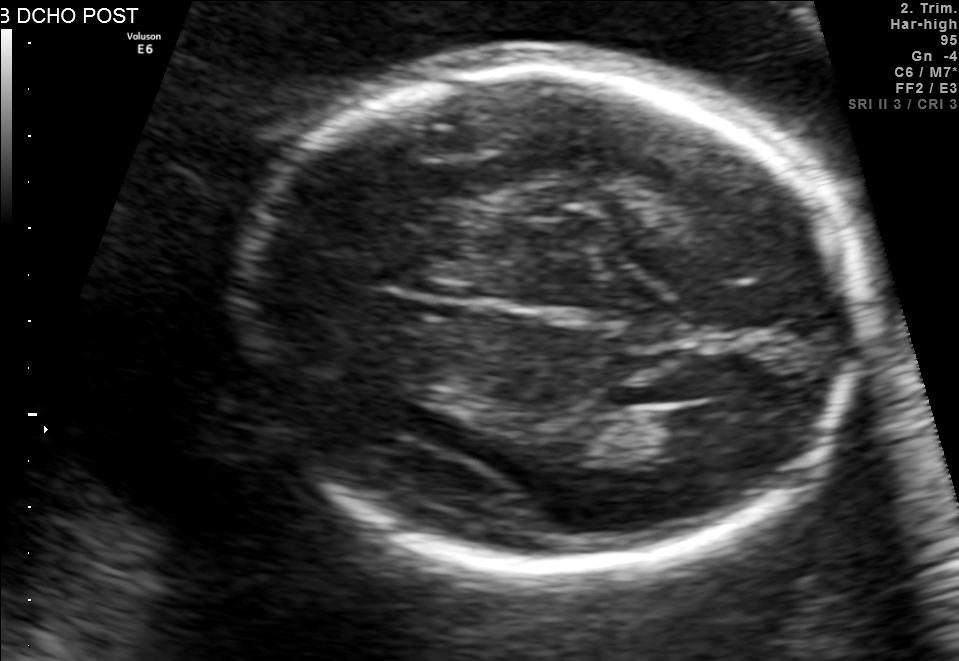
Fetal brain, trans-thalamic plane. Where is the lateral ventricle?

Lateral ventricle bounding box: [642,397,753,458]